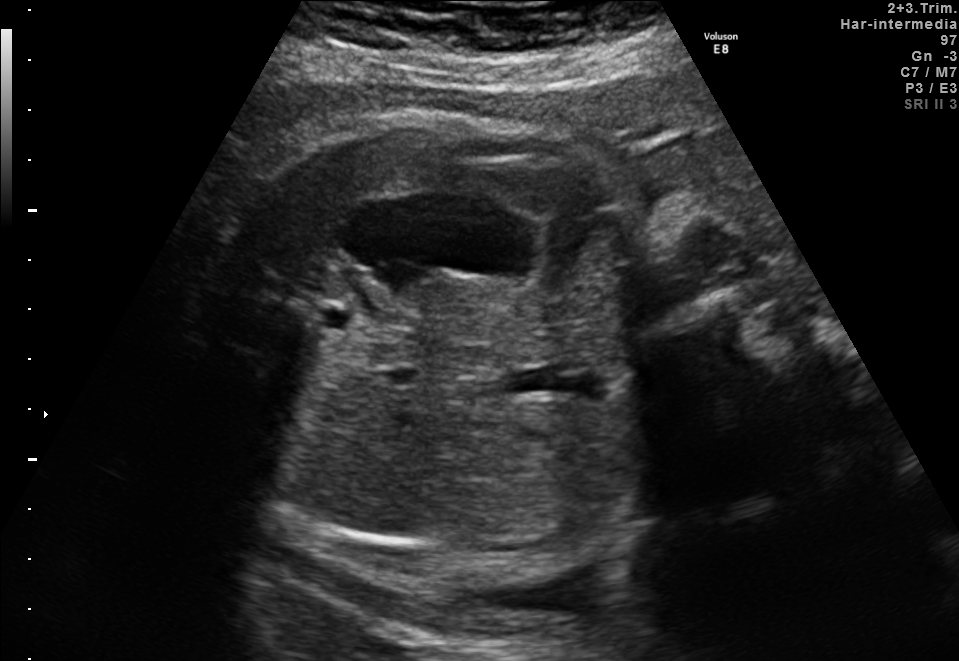
Identify the standard plane in this ultrasound image: fetal abdomen, fetal brain, fetal femur, fetal thorax, maternal cervix, or other. If it's fetal brain and one of the three standard brain planes (trans-thalamic, trans-cerebellum, trans-ventricular), name which.

Fetal abdomen